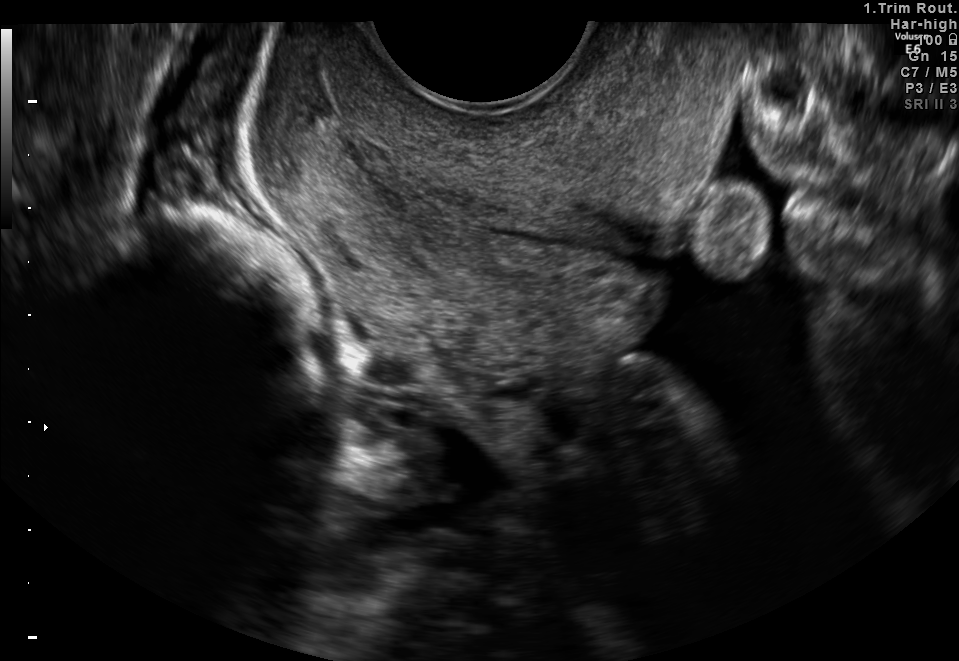
Identify the standard plane in this ultrasound image: fetal abdomen, fetal brain, fetal femur, fetal thorax, maternal cervix, or other. If it's fetal brain and one of the three standard brain planes (trans-thalamic, trans-cerebellum, trans-ventricular), name which.

Maternal cervix